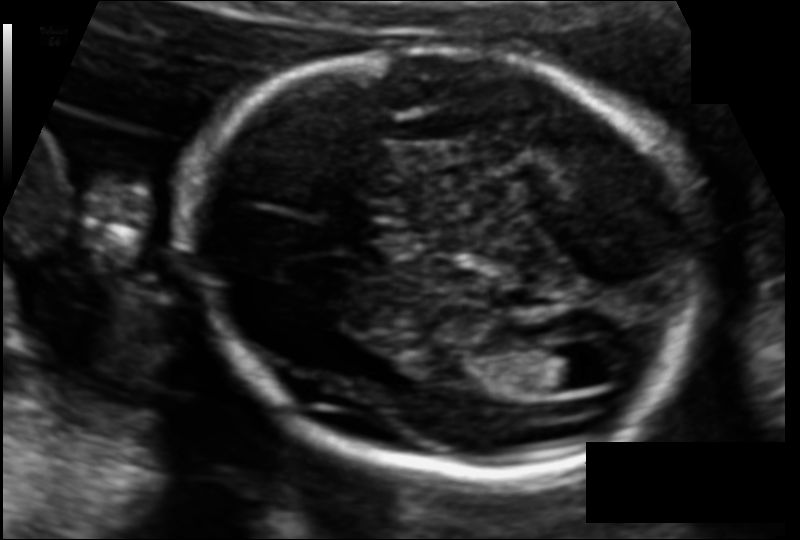
Fetal head ultrasound. Image width: 87.7 mm. Locate the lateral ventricle.

Lateral ventricle: [522,345,590,393]